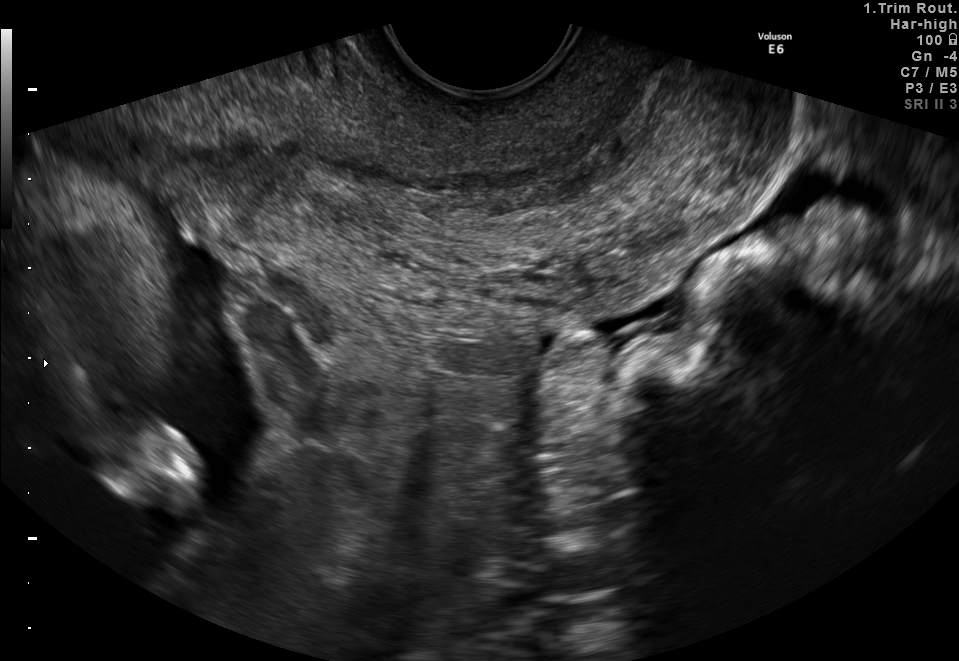
This is a 2D ultrasound frame. Does it show fetal abdomen, fetal brain, fetal femur, fetal thorax, maternal cervix, or other? If it's fetal brain and one of the three standard brain planes (trans-thalamic, trans-cerebellum, trans-ventricular), name which.

Maternal cervix